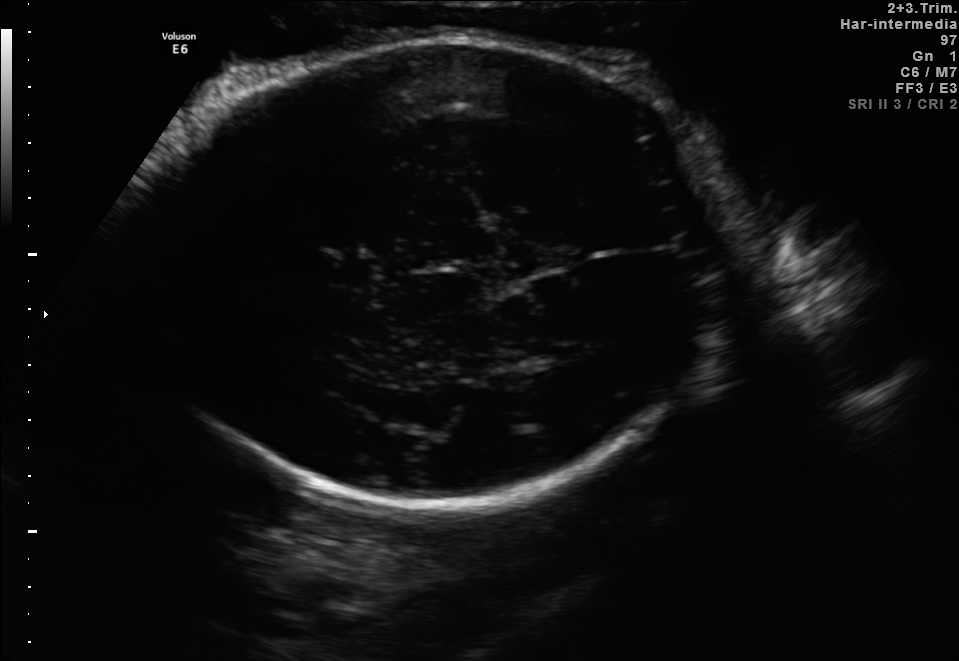
In this fetal brain, trans-thalamic plane, give bounding boxes for the head outline, cavum septum pellucidum (CSP), and lateral ventricle (LV), where visible.

Head: [137,34,726,509]